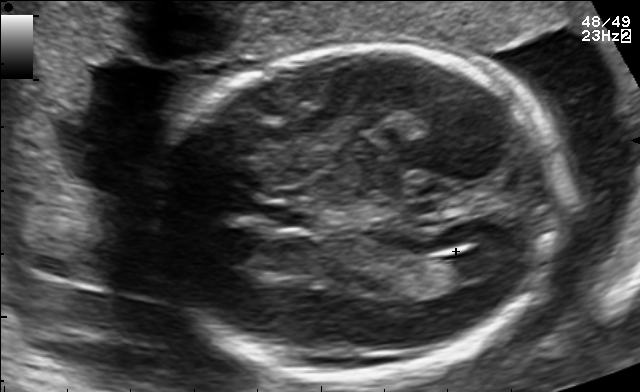
Fetal brain, trans-ventricular plane. Locate the lateral ventricle.

Lateral ventricle: [437,241,510,287]